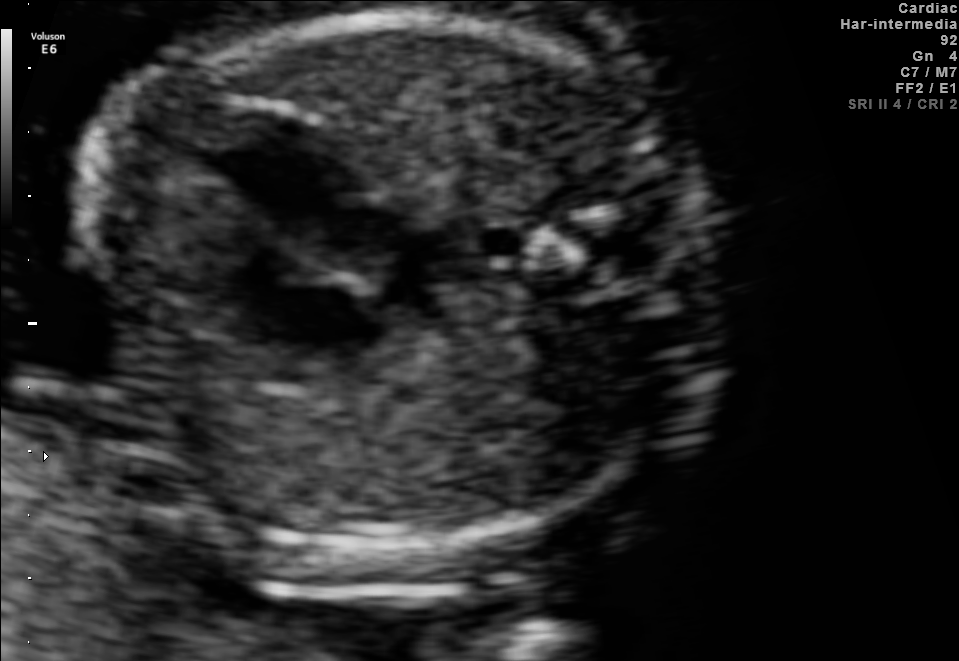
Classify this ultrasound image as one of these — fetal abdomen, fetal brain, fetal femur, fetal thorax, maternal cervix, or other. If it's fetal brain and one of the three standard brain planes (trans-thalamic, trans-cerebellum, trans-ventricular), name which.

Fetal thorax